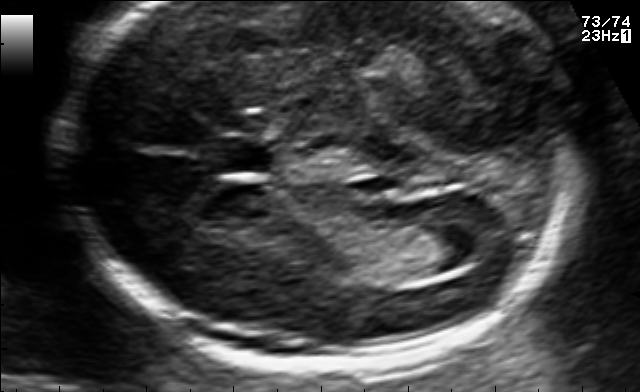
Fetal brain, trans-ventricular plane. Locate the cavum septum pellucidum (CSP) and lateral ventricle (LV), if visible. Give bounding boxes as [x1,y1,x2,y2].

CSP: [201,138,287,172]
Lateral ventricle: [423,206,514,273]